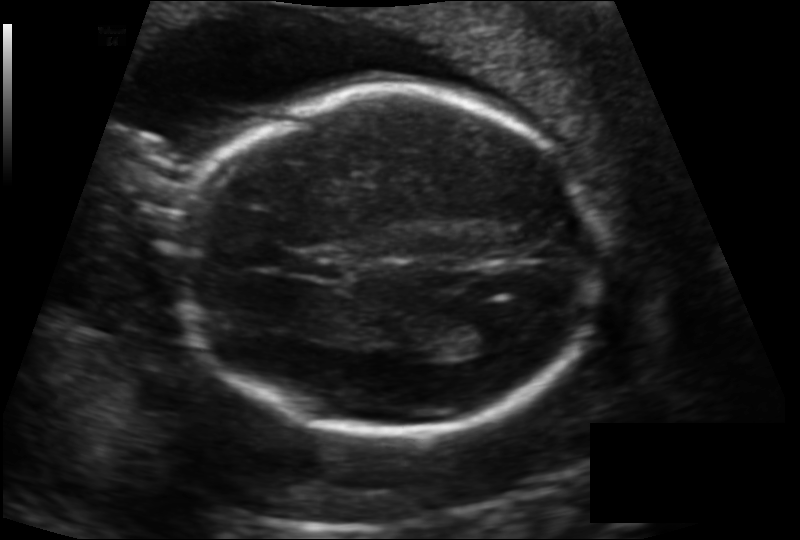
In this fetal head ultrasound, give the bounding box of the cavum septum pellucidum. Image width: 113.2 mm.

[285,247,347,282]